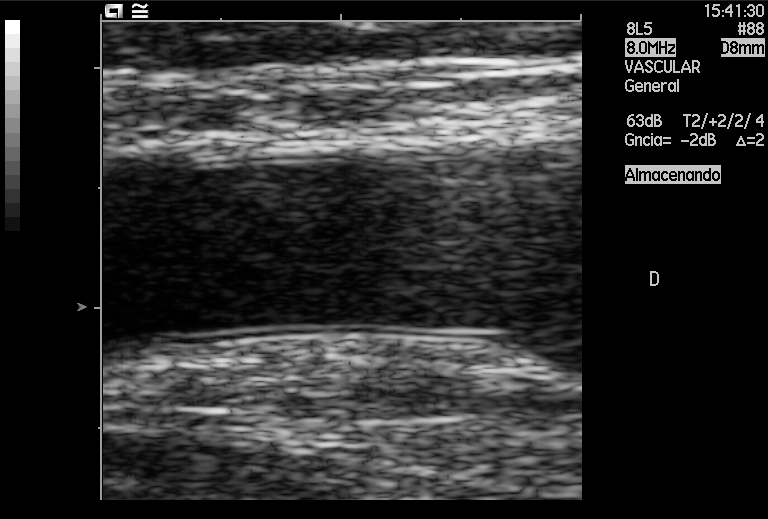
This is a 2D ultrasound frame. Does it show fetal abdomen, fetal brain, fetal femur, fetal thorax, maternal cervix, or other? If it's fetal brain and one of the three standard brain planes (trans-thalamic, trans-cerebellum, trans-ventricular), name which.

Other